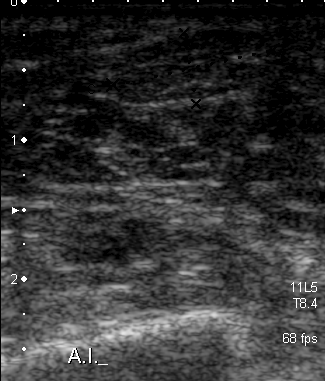
Identify the standard plane in this ultrasound image: fetal abdomen, fetal brain, fetal femur, fetal thorax, maternal cervix, or other. If it's fetal brain and one of the three standard brain planes (trans-thalamic, trans-cerebellum, trans-ventricular), name which.

Other